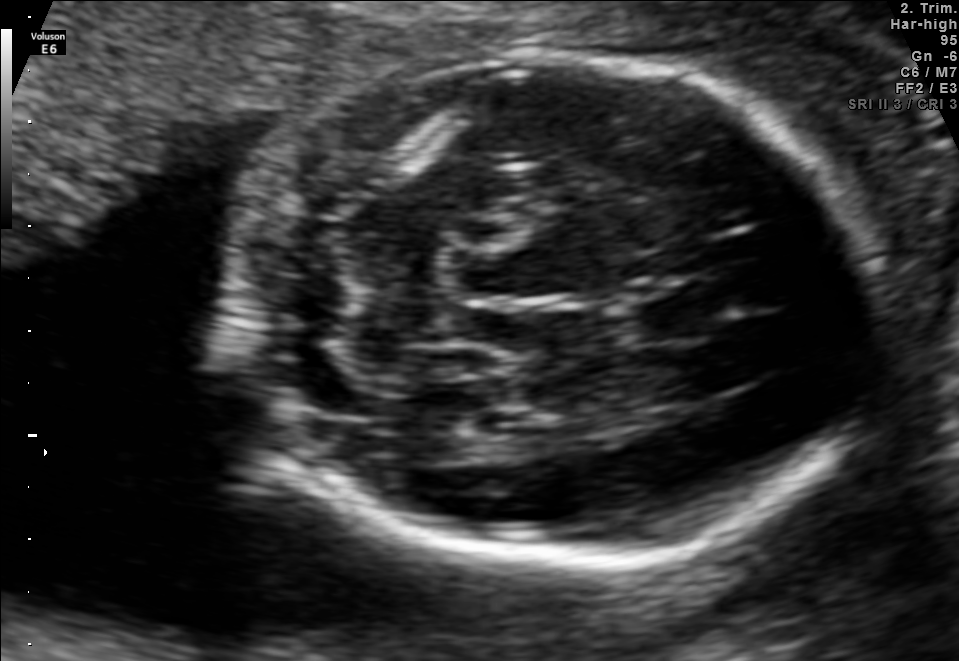
Which standard ultrasound plane is shown: fetal abdomen, fetal brain, fetal femur, fetal thorax, maternal cervix, or other? If it's fetal brain and one of the three standard brain planes (trans-thalamic, trans-cerebellum, trans-ventricular), name which.

Fetal brain (trans-cerebellum plane)